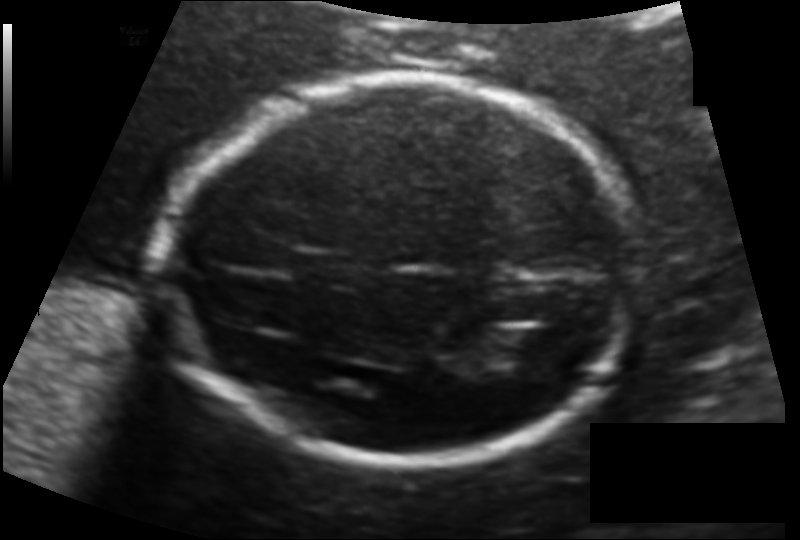
In this fetal head ultrasound, give the bounding box of the cavum septum pellucidum. Image width: 98.0 mm.

[293,245,365,290]